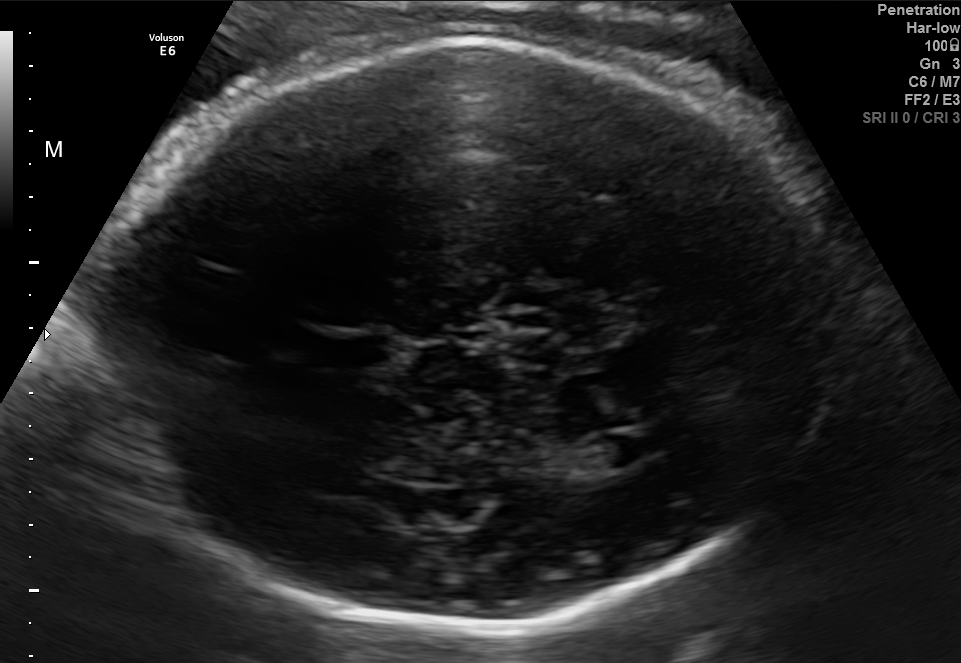
Identify the standard plane in this ultrasound image: fetal abdomen, fetal brain, fetal femur, fetal thorax, maternal cervix, or other. If it's fetal brain and one of the three standard brain planes (trans-thalamic, trans-cerebellum, trans-ventricular), name which.

Fetal brain (trans-ventricular plane)